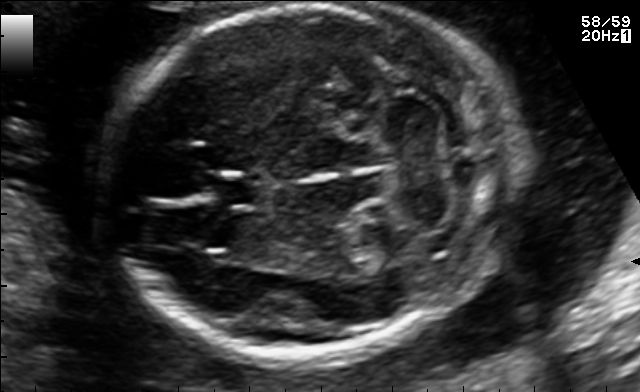
In this fetal brain, trans-cerebellum plane, give the bounding box of the cavum septum pellucidum.

[207,173,263,207]